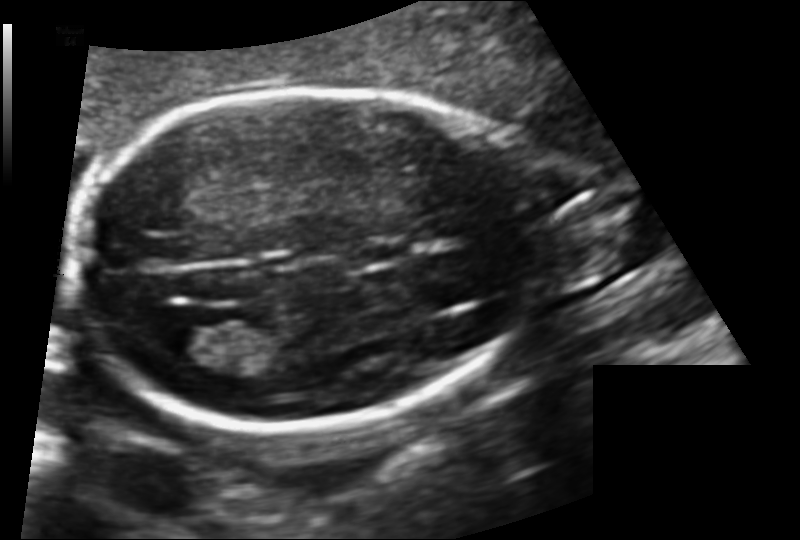
From this fetal ultrasound, estimate the head circumference (image width 102.4 mm).

Head circumference: 170.6 mm.